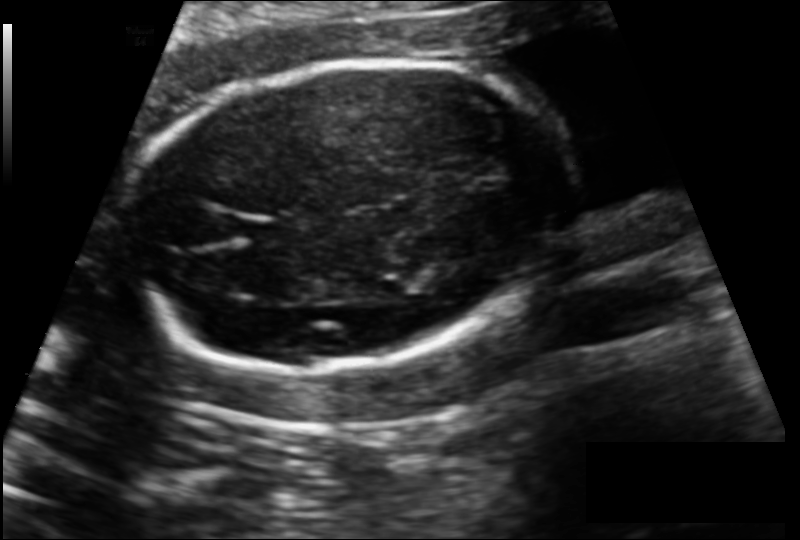
In this fetal head ultrasound, give bounding boxes for the head outline, cavum septum pellucidum (CSP), and lateral ventricle (LV), where visible. Image width: 111.1 mm.

Head: [124,59,569,370]